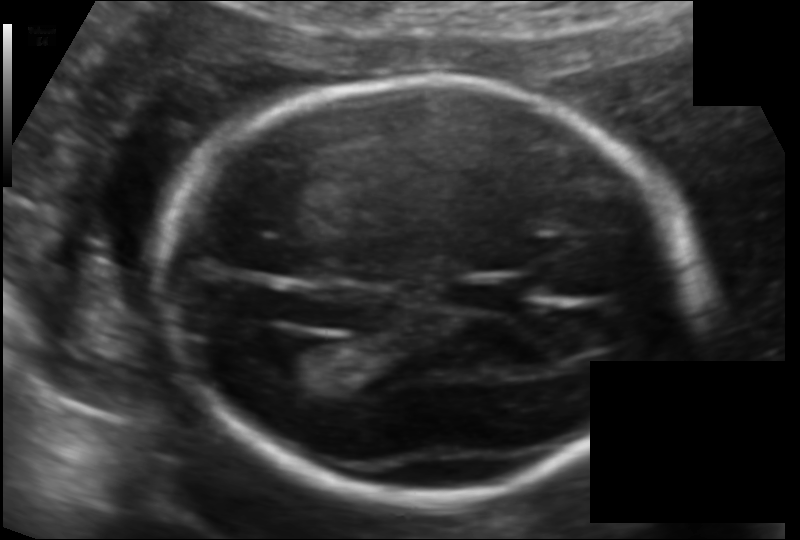
Fetal head ultrasound. Image width: 94.6 mm. Where is the lateral ventricle?

Lateral ventricle bounding box: [266,333,333,383]